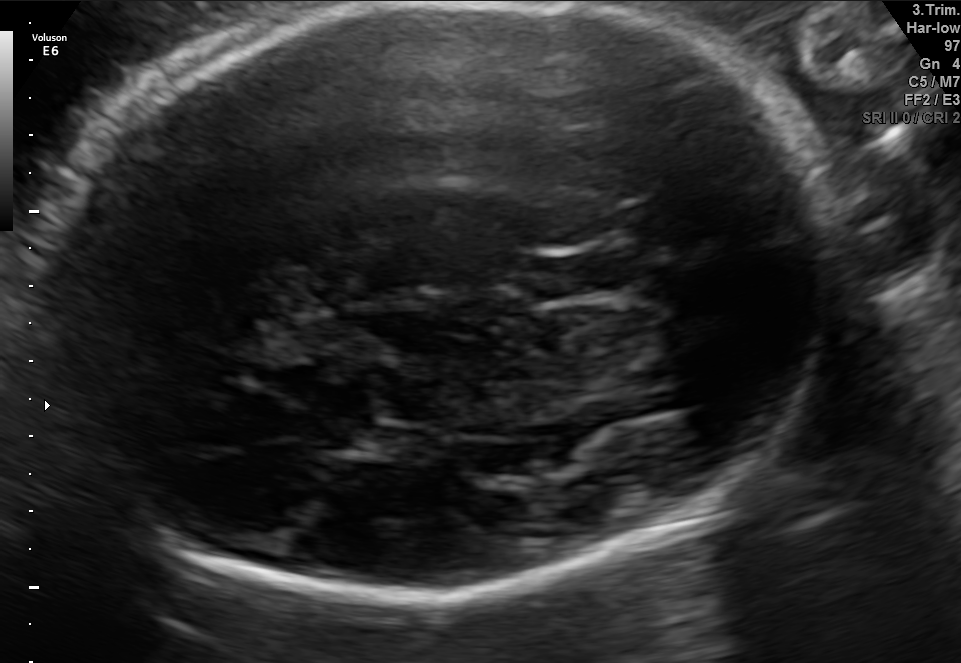
Fetal brain, trans-thalamic plane. Where is the fetal head?

Head bounding box: [37,3,840,596]